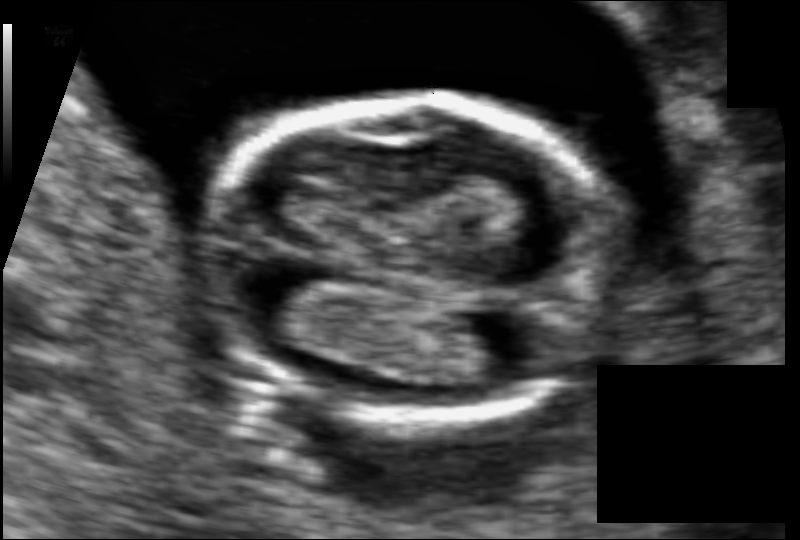
Estimate the fetal head circumference from this 2D ultrasound.

Head circumference: 88.8 mm (image width 59.9 mm).